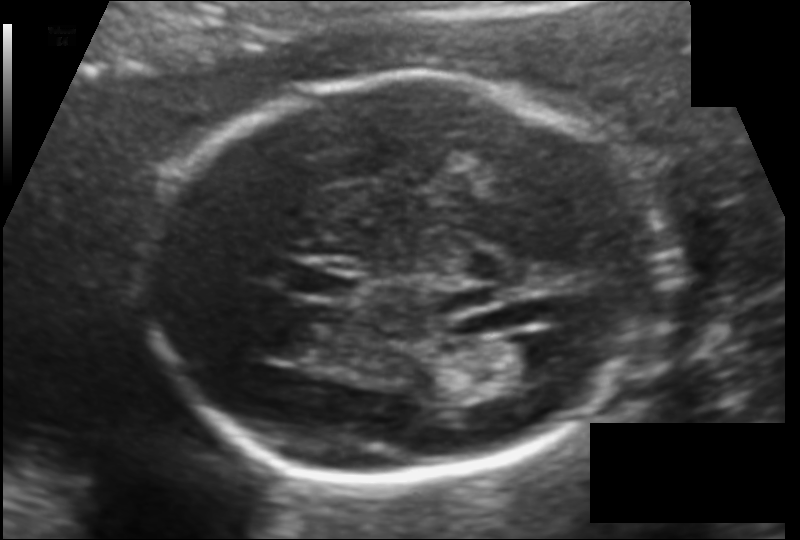
What is the fetal head circumference? Image width is 95.9 mm.

179.7 mm